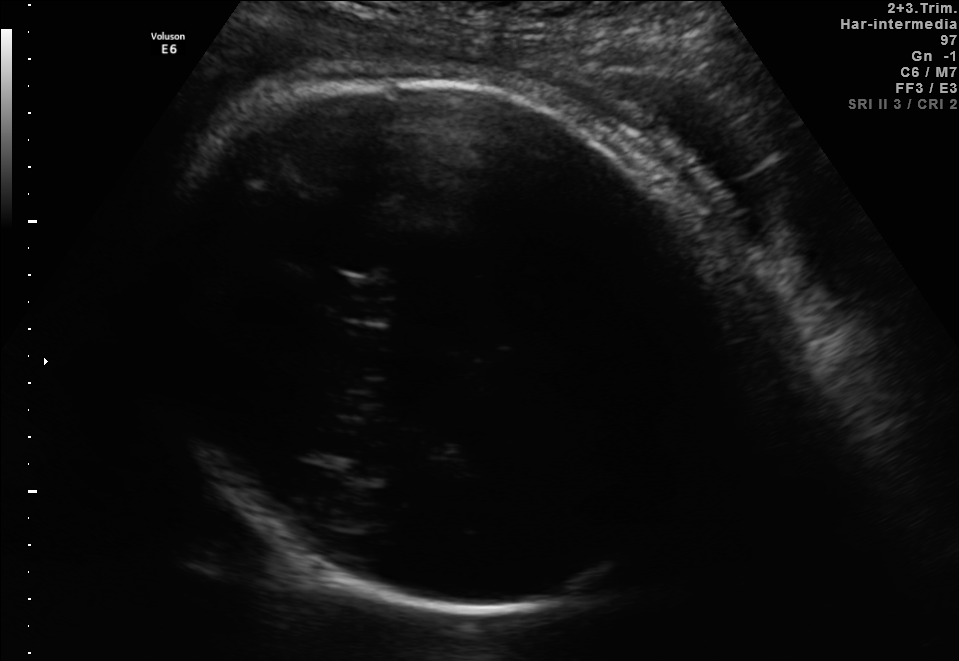
Fetal brain, trans-thalamic plane. Locate the fetal head and, if visible, the cavum septum pellucidum (CSP) and lateral ventricle (LV). Give bounding boxes as [x1,y1,x2,y2].

Head: [144,79,735,612]